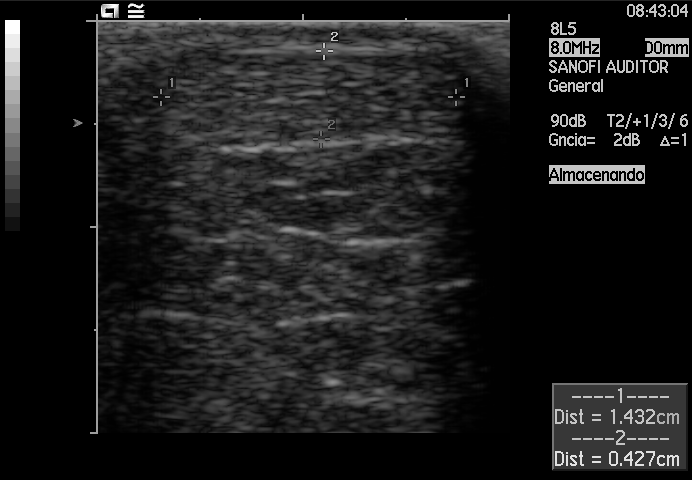
This is a 2D ultrasound frame. Does it show fetal abdomen, fetal brain, fetal femur, fetal thorax, maternal cervix, or other? If it's fetal brain and one of the three standard brain planes (trans-thalamic, trans-cerebellum, trans-ventricular), name which.

Other